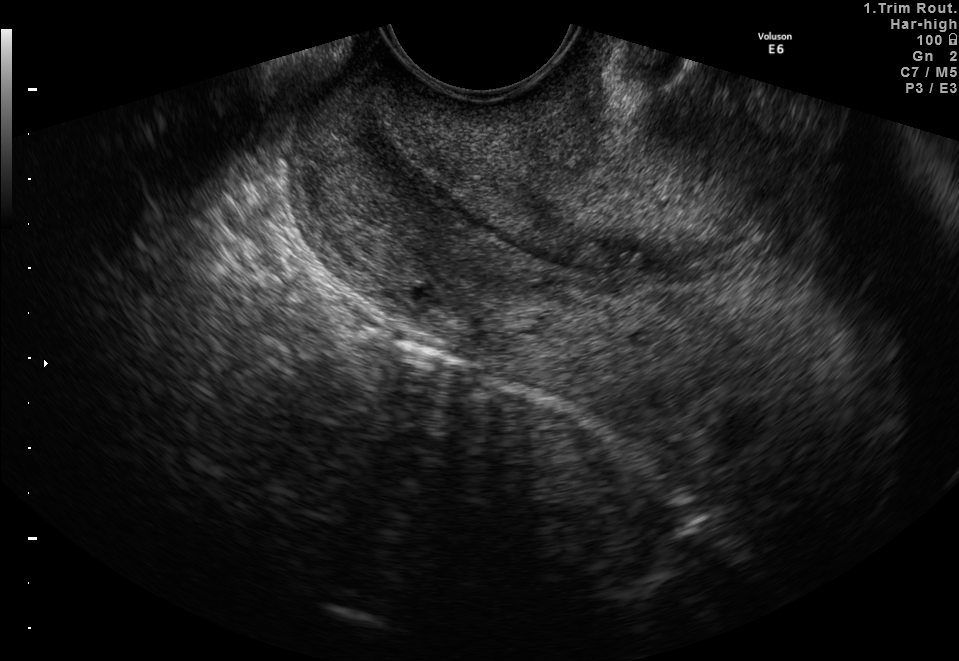
Classify this ultrasound image as one of these — fetal abdomen, fetal brain, fetal femur, fetal thorax, maternal cervix, or other. If it's fetal brain and one of the three standard brain planes (trans-thalamic, trans-cerebellum, trans-ventricular), name which.

Maternal cervix